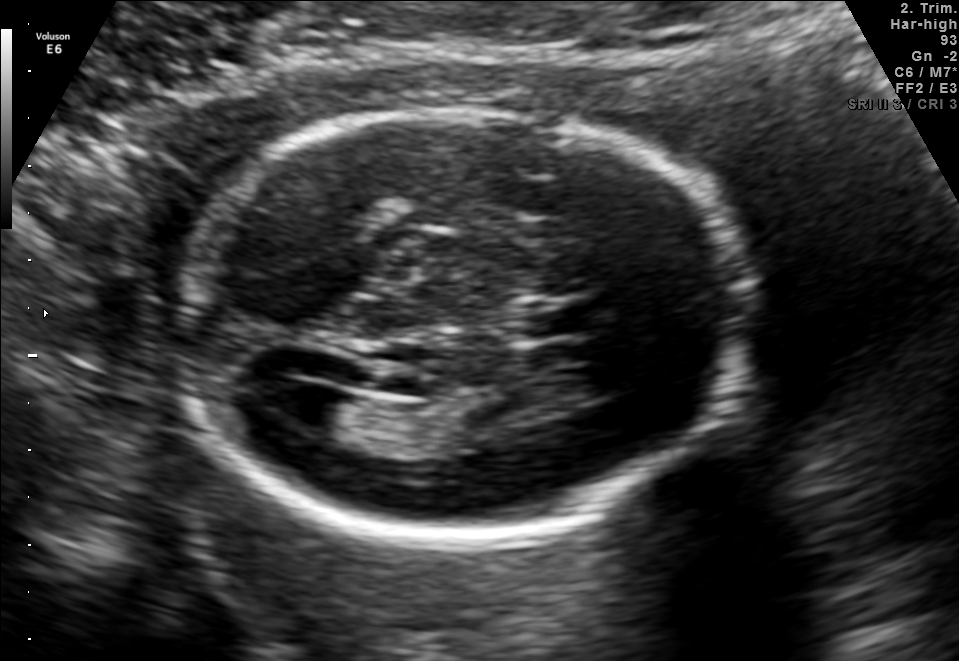
Fetal brain, trans-ventricular plane. Locate the fetal head and, if visible, the cavum septum pellucidum (CSP) and lateral ventricle (LV). Give bounding boxes as [x1,y1,x2,y2].

Head: [167,95,762,556]
CSP: [530,301,581,338]
Lateral ventricle: [261,372,342,433]